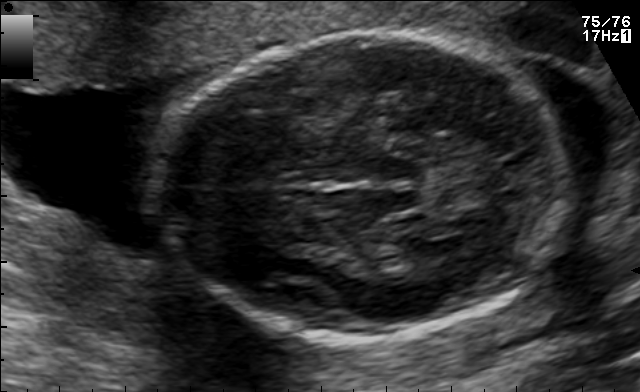
This is a 2D ultrasound frame. Does it show fetal abdomen, fetal brain, fetal femur, fetal thorax, maternal cervix, or other? If it's fetal brain and one of the three standard brain planes (trans-thalamic, trans-cerebellum, trans-ventricular), name which.

Fetal brain (trans-thalamic plane)